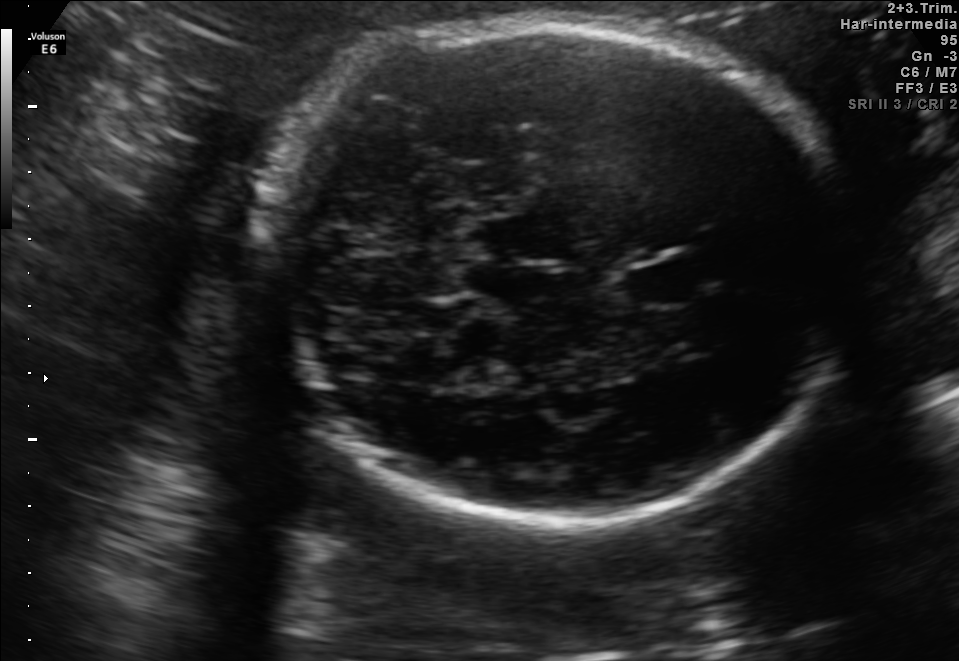
Fetal brain, trans-cerebellum plane. Where is the cavum septum pellucidum?

CSP bounding box: [623,247,711,316]